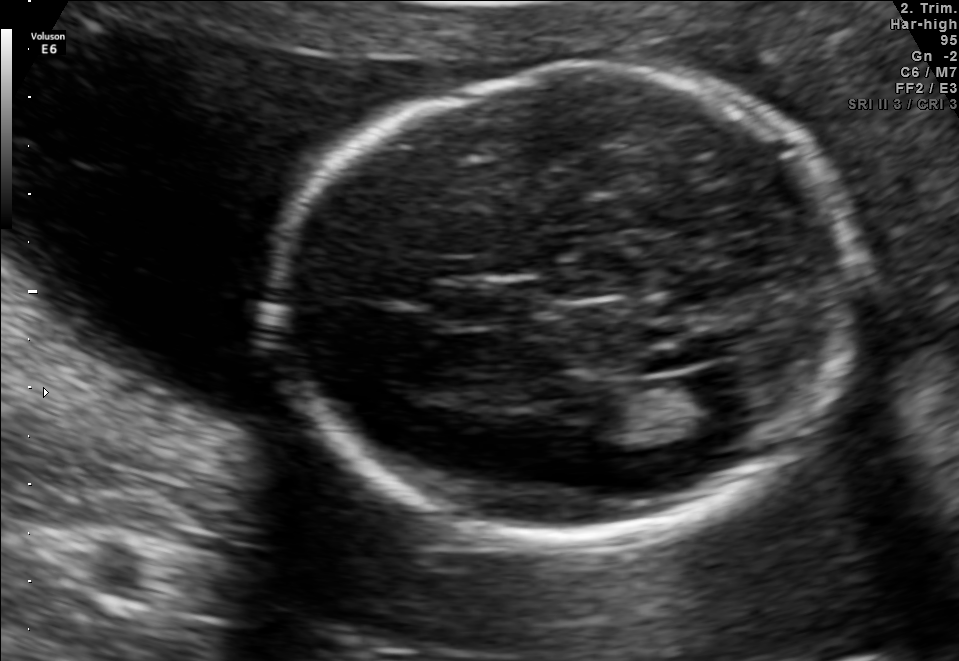
Fetal brain, trans-ventricular plane. Locate the lateral ventricle.

Lateral ventricle: [672,361,764,432]